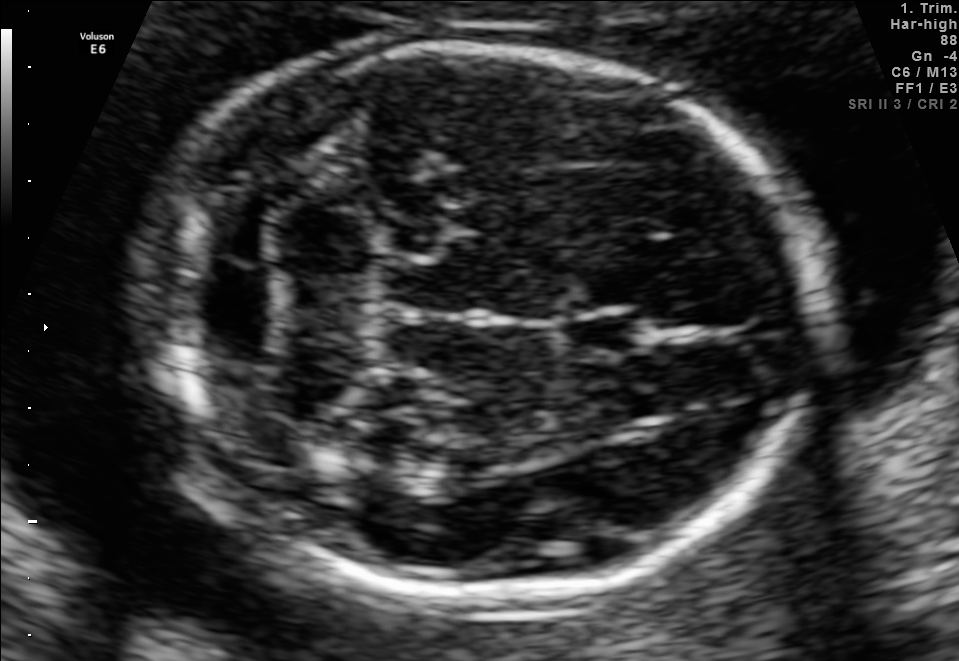
Fetal brain, trans-cerebellum plane. Locate the cavum septum pellucidum.

CSP: [565,305,650,359]